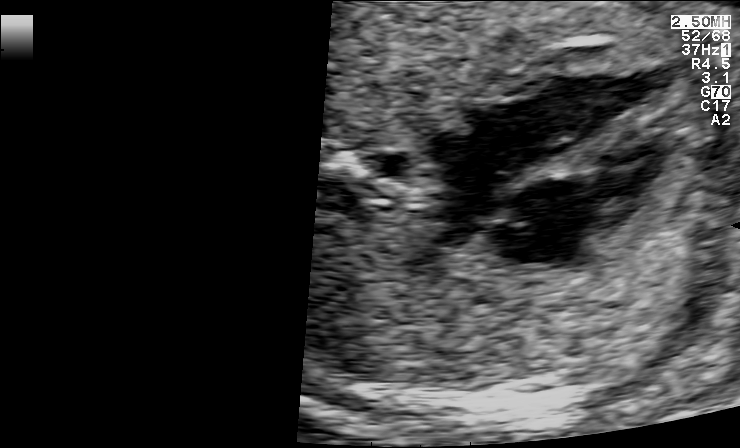
Classify this ultrasound image as one of these — fetal abdomen, fetal brain, fetal femur, fetal thorax, maternal cervix, or other. If it's fetal brain and one of the three standard brain planes (trans-thalamic, trans-cerebellum, trans-ventricular), name which.

Fetal thorax